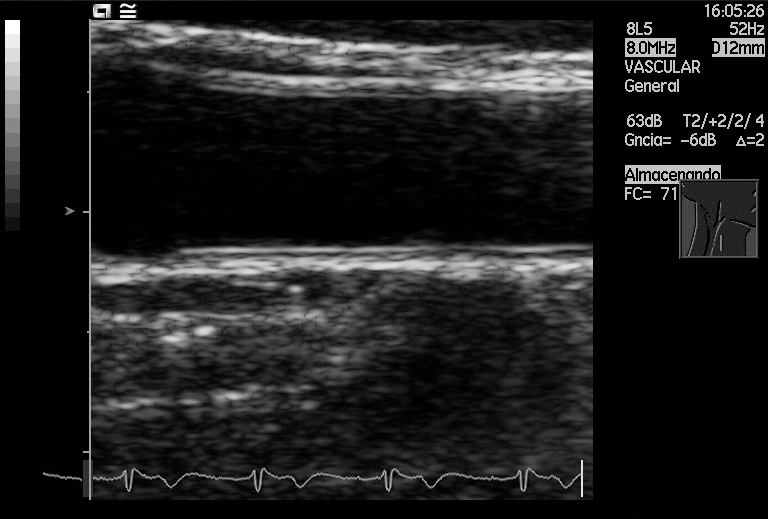
Classify this ultrasound image as one of these — fetal abdomen, fetal brain, fetal femur, fetal thorax, maternal cervix, or other. If it's fetal brain and one of the three standard brain planes (trans-thalamic, trans-cerebellum, trans-ventricular), name which.

Other